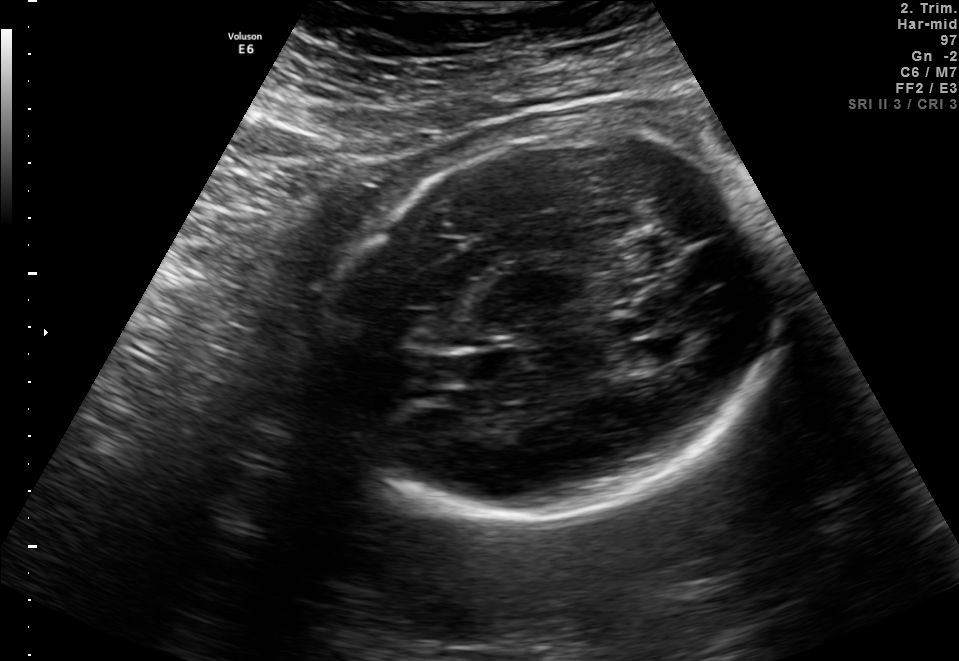
Classify this ultrasound image as one of these — fetal abdomen, fetal brain, fetal femur, fetal thorax, maternal cervix, or other. If it's fetal brain and one of the three standard brain planes (trans-thalamic, trans-cerebellum, trans-ventricular), name which.

Fetal brain (trans-ventricular plane)